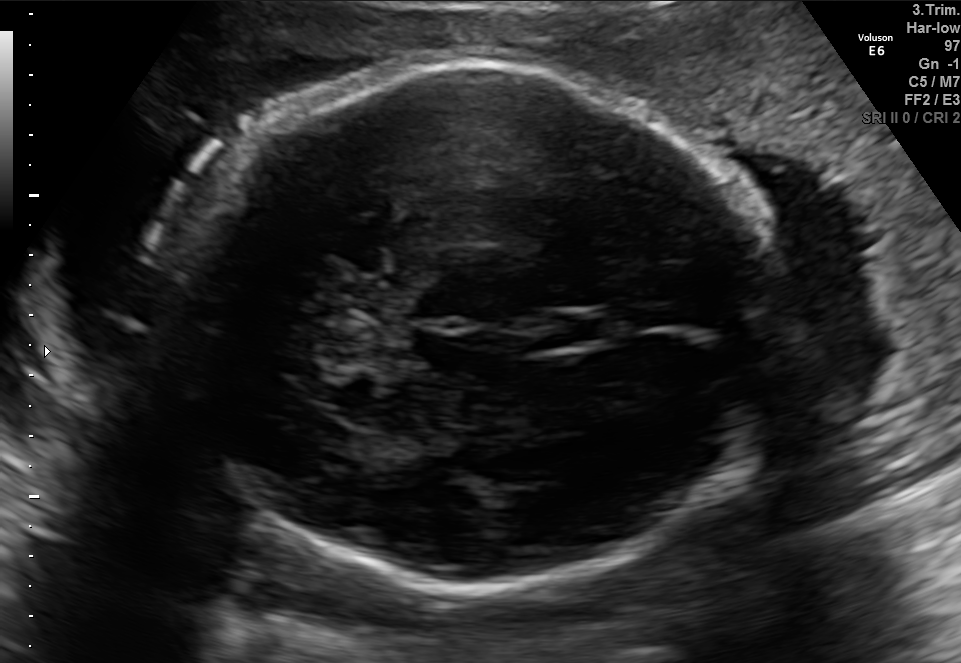
Fetal brain, trans-thalamic plane. Locate the fetal head.

Head: [162,66,777,587]